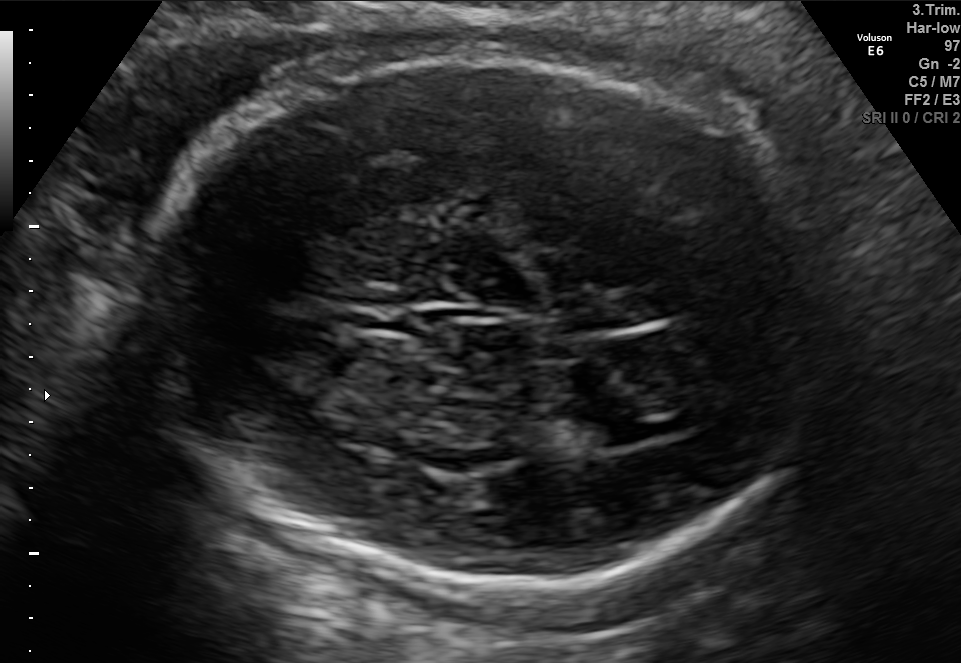
Fetal brain, trans-ventricular plane. Locate the fetal head.

Head: [141,51,838,590]